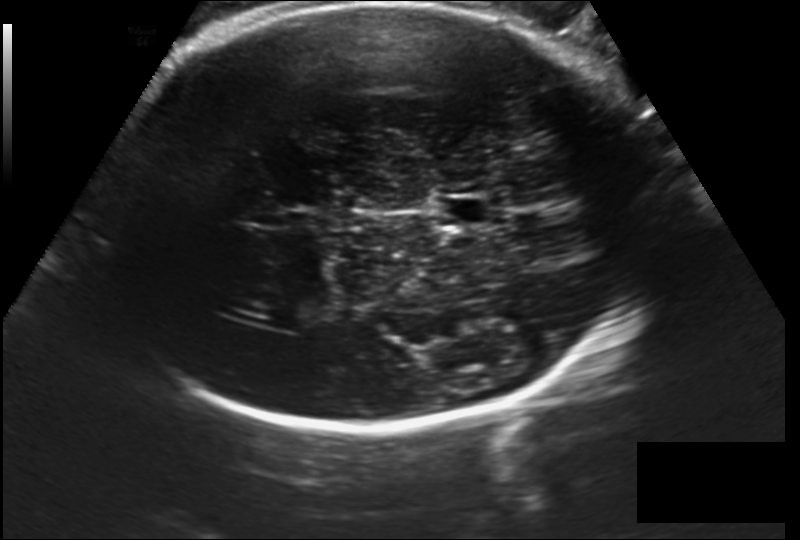
In this fetal head ultrasound, give bounding boxes for the head outline, cavum septum pellucidum (CSP), and lateral ventricle (LV), where visible. Image width: 162.0 mm.

Head: [106,2,661,428]
CSP: [434,194,490,228]